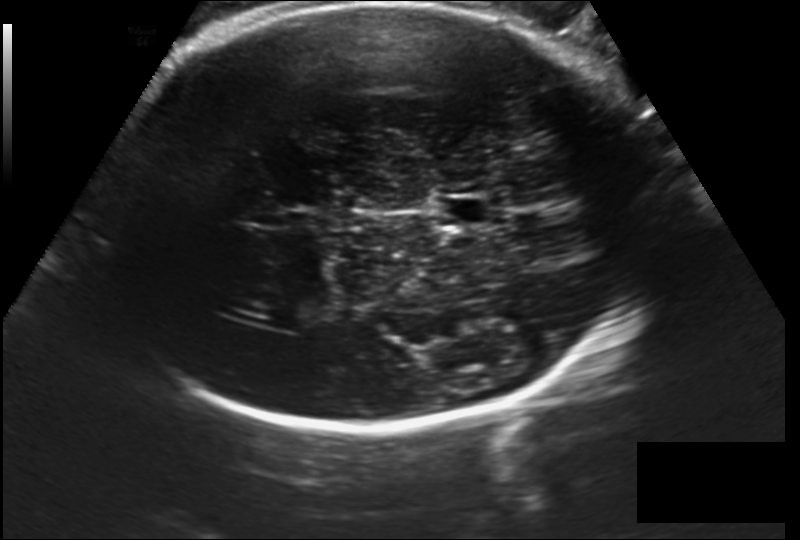
Measure the fetal head circumference shown in this ultrasound image. Image width: 162.0 mm.

Head circumference: 324.6 mm.